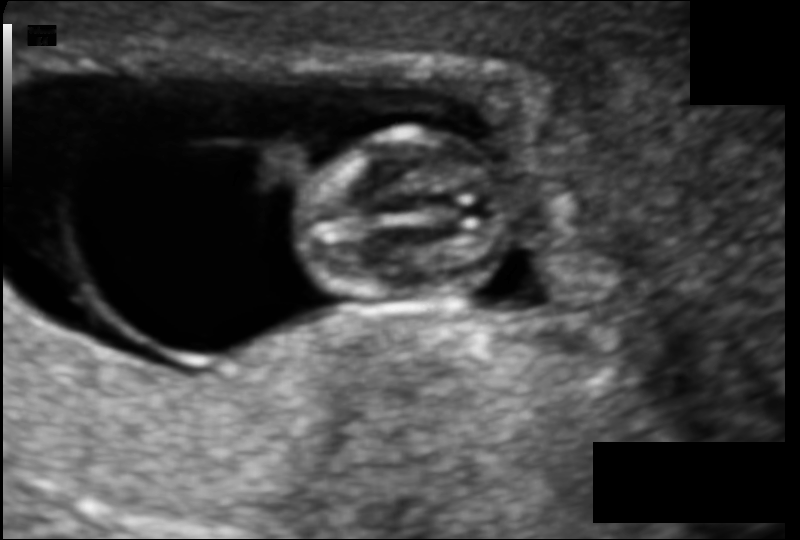
Fetal head ultrasound. Image width: 71.7 mm. Locate the fetal head and, if visible, the cavum septum pellucidum (CSP) and lateral ventricle (LV). Give bounding boxes as [x1,y1,x2,y2].

Head: [289,132,512,304]